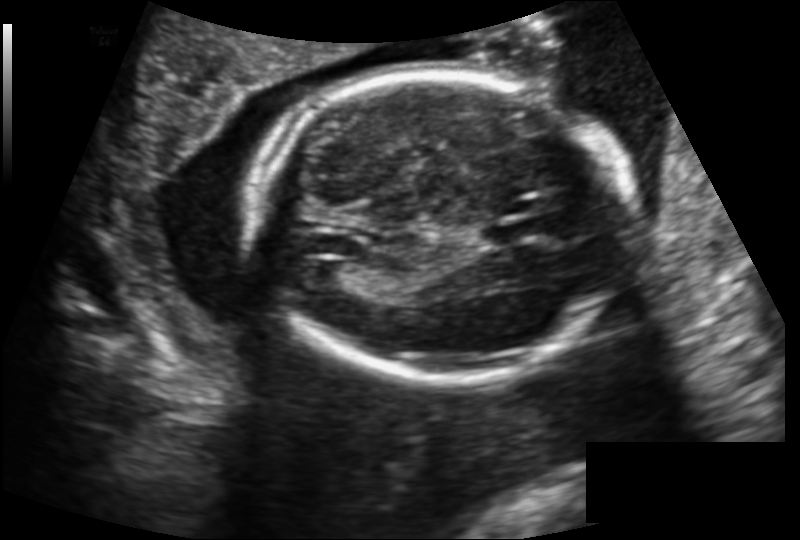
Estimate the fetal head circumference from this 2D ultrasound. Image width: 127.5 mm.

Head circumference: 178.8 mm.